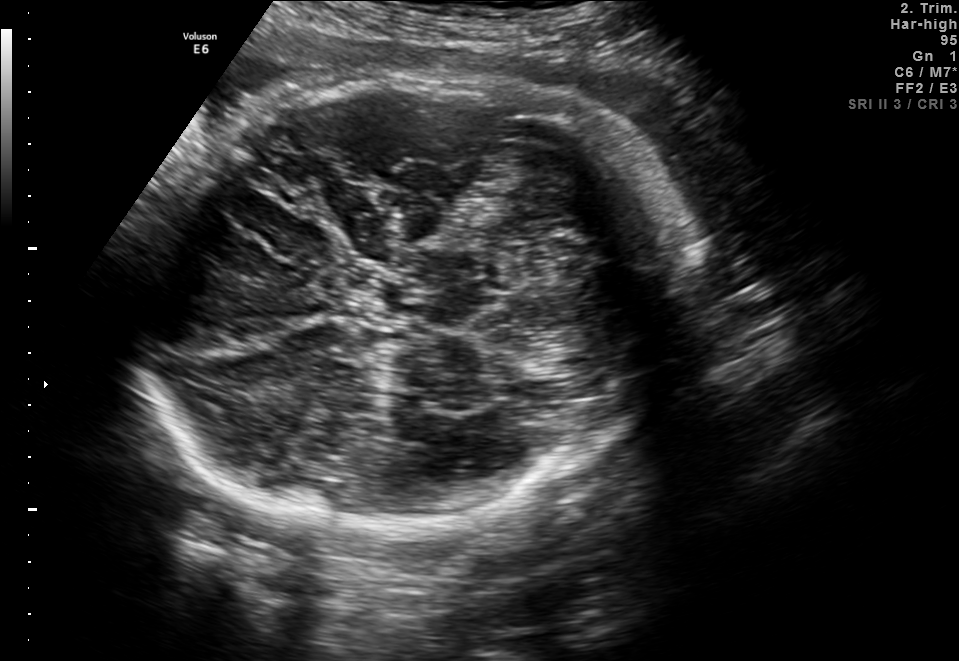
This is a 2D ultrasound frame. Does it show fetal abdomen, fetal brain, fetal femur, fetal thorax, maternal cervix, or other? If it's fetal brain and one of the three standard brain planes (trans-thalamic, trans-cerebellum, trans-ventricular), name which.

Fetal brain (trans-thalamic plane)